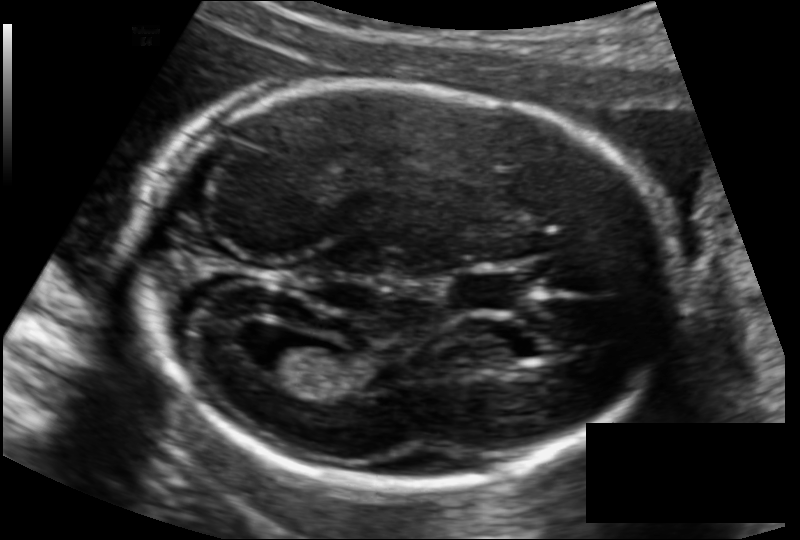
Fetal head ultrasound. Image width: 97.7 mm. Locate the fetal head and, if visible, the cavum septum pellucidum (CSP) and lateral ventricle (LV). Give bounding boxes as [x1,y1,x2,y2].

Head: [138,87,669,484]
CSP: [453,273,520,311]
Lateral ventricle: [249,325,329,388]